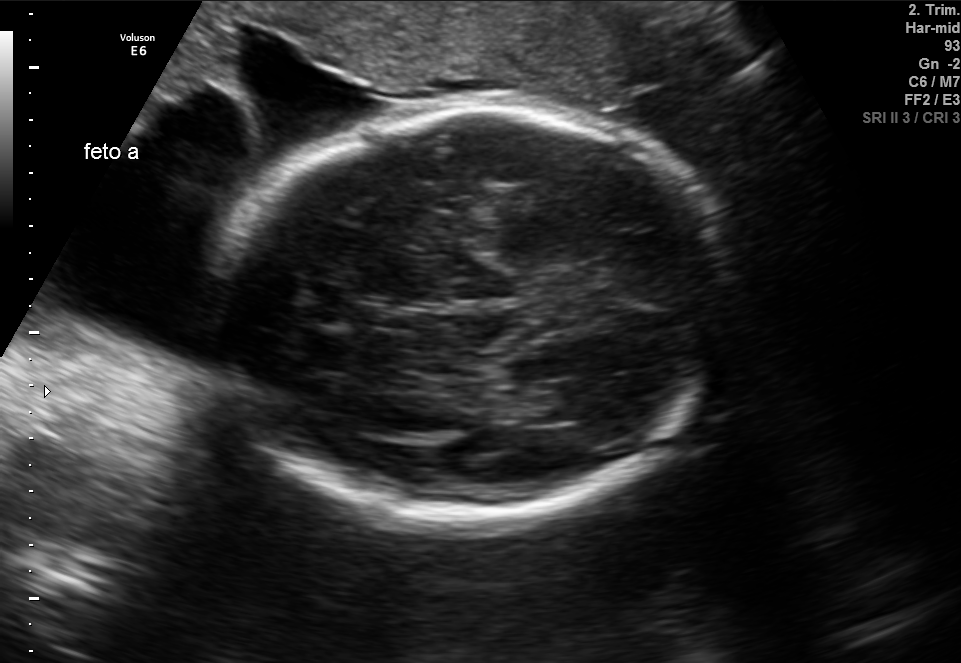
Fetal brain, trans-thalamic plane. Locate the fetal head and, if visible, the cavum septum pellucidum (CSP) and lateral ventricle (LV). Give bounding boxes as [x1,y1,x2,y2].

Head: [219,108,728,513]
Lateral ventricle: [529,376,609,428]